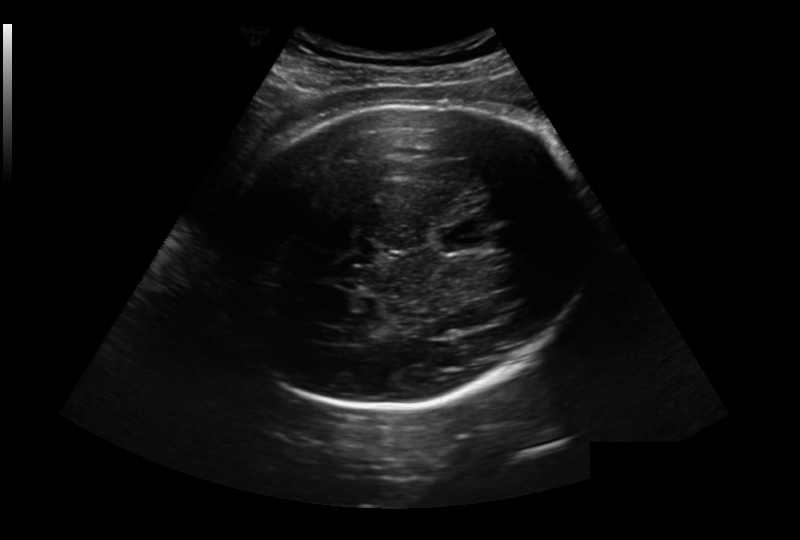
Fetal head ultrasound. Image width: 224.8 mm. Where is the fetal head?

Head bounding box: [215,107,591,410]